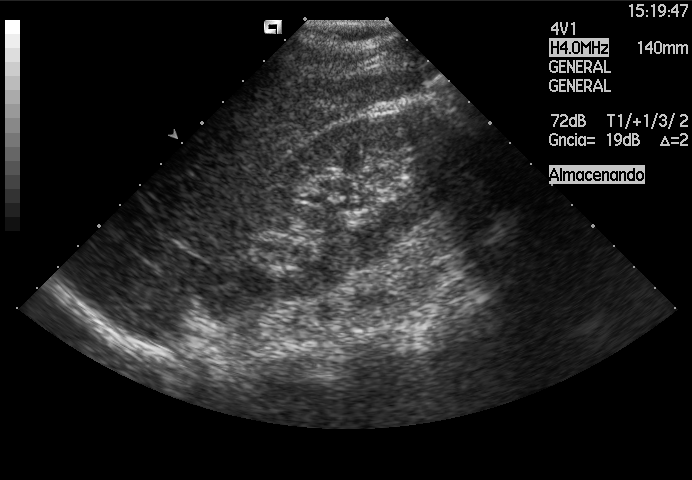
Classify this ultrasound image as one of these — fetal abdomen, fetal brain, fetal femur, fetal thorax, maternal cervix, or other. If it's fetal brain and one of the three standard brain planes (trans-thalamic, trans-cerebellum, trans-ventricular), name which.

Other